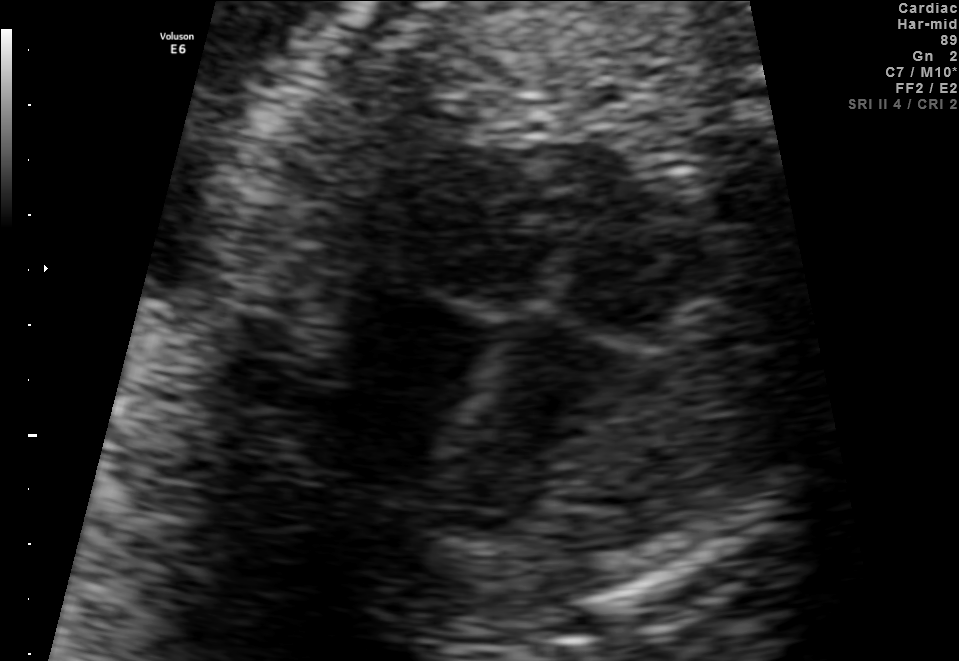
Identify the standard plane in this ultrasound image: fetal abdomen, fetal brain, fetal femur, fetal thorax, maternal cervix, or other. If it's fetal brain and one of the three standard brain planes (trans-thalamic, trans-cerebellum, trans-ventricular), name which.

Fetal thorax